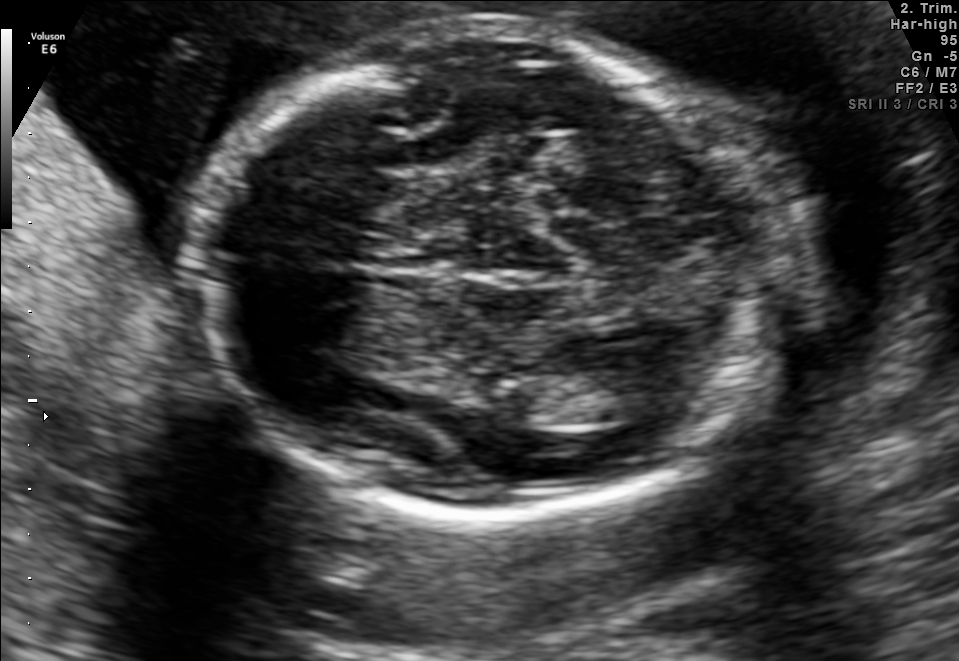
In this fetal brain, trans-thalamic plane, give the bounding box of the fetal head.

[198,29,787,512]